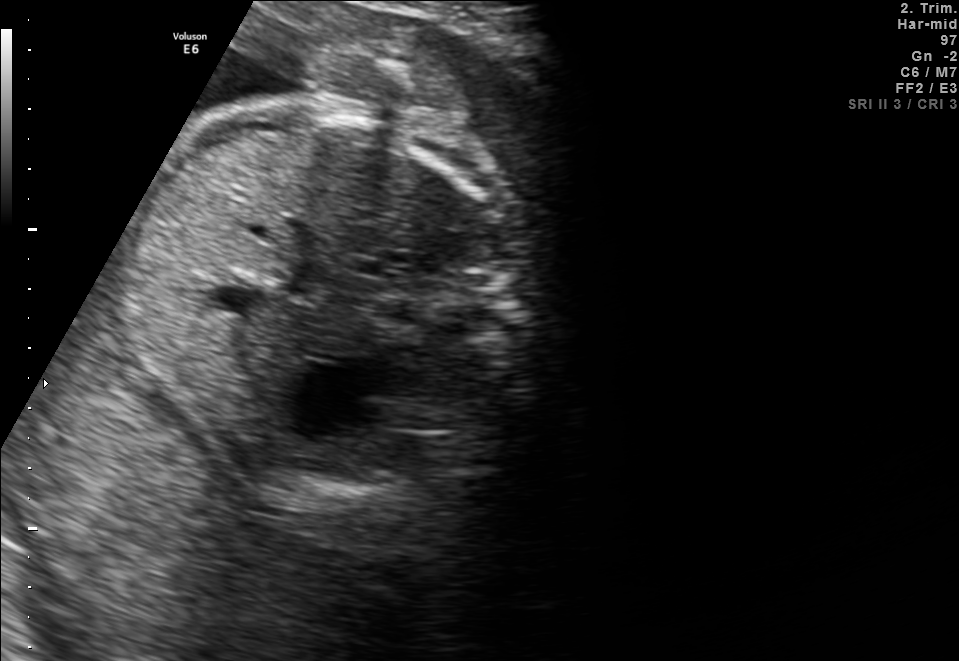
This is a 2D ultrasound frame. Does it show fetal abdomen, fetal brain, fetal femur, fetal thorax, maternal cervix, or other? If it's fetal brain and one of the three standard brain planes (trans-thalamic, trans-cerebellum, trans-ventricular), name which.

Fetal abdomen